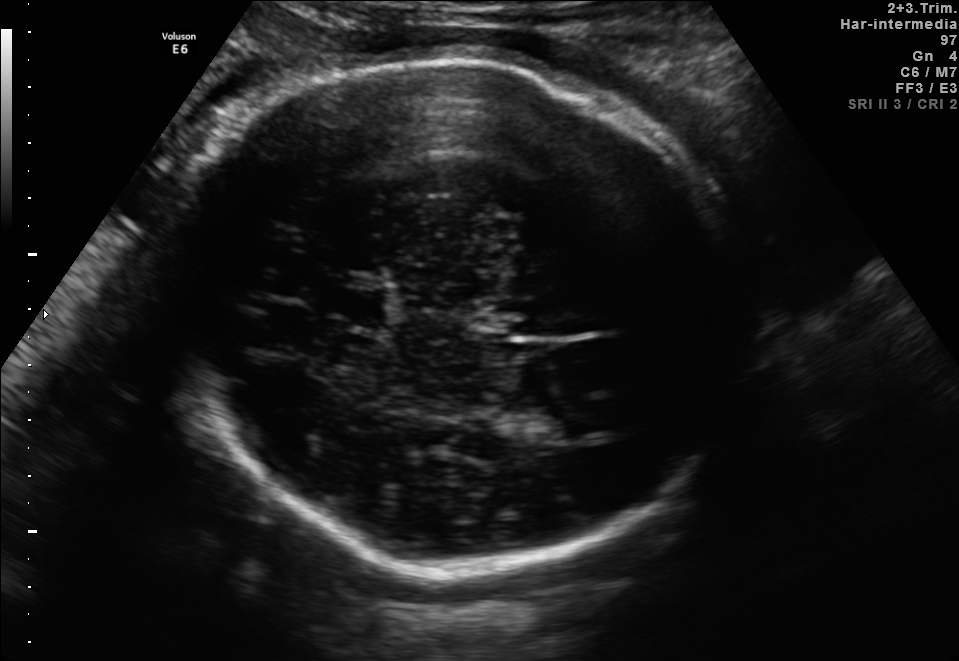
In this fetal brain, trans-thalamic plane, give the bounding box of the lateral ventricle.

[544,397,616,441]